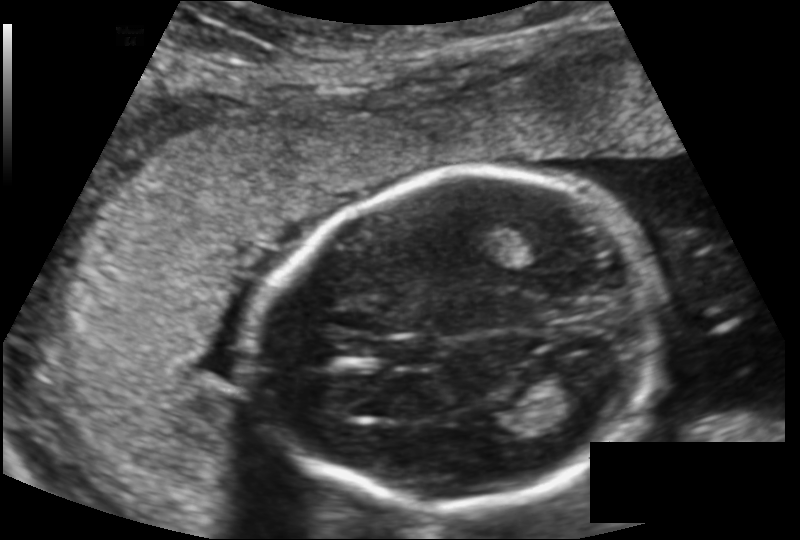
Fetal head ultrasound. Image width: 119.2 mm. Where is the fetal head?

Head bounding box: [249,175,657,507]